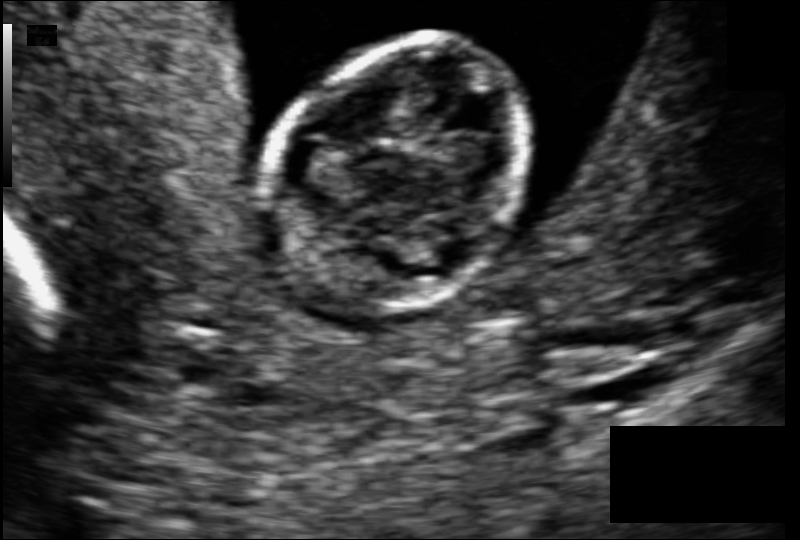
Estimate the fetal head circumference from this 2D ultrasound. Image width: 63.6 mm.

Head circumference: 68.7 mm.